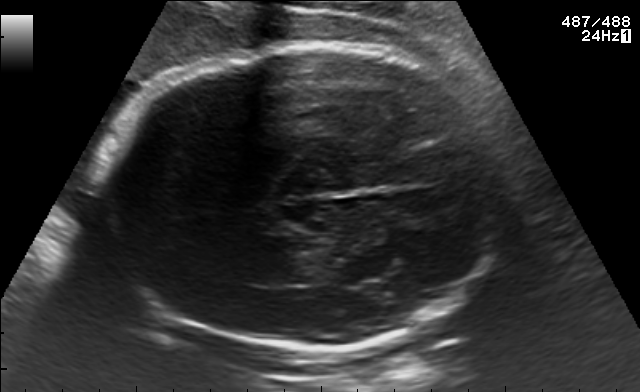
Fetal brain, trans-thalamic plane. Where is the fetal head?

Head bounding box: [93,45,503,349]